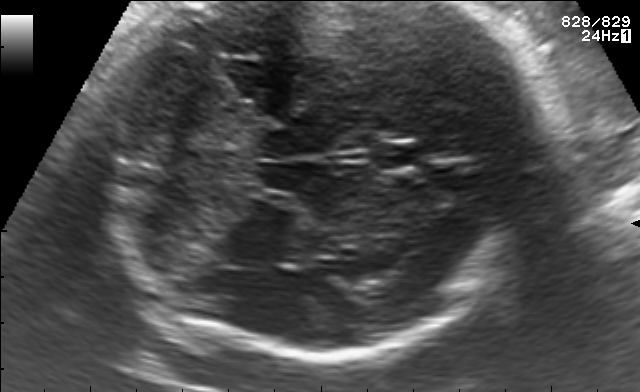
Fetal brain, trans-cerebellum plane. Locate the fetal head.

Head: [115,2,557,356]